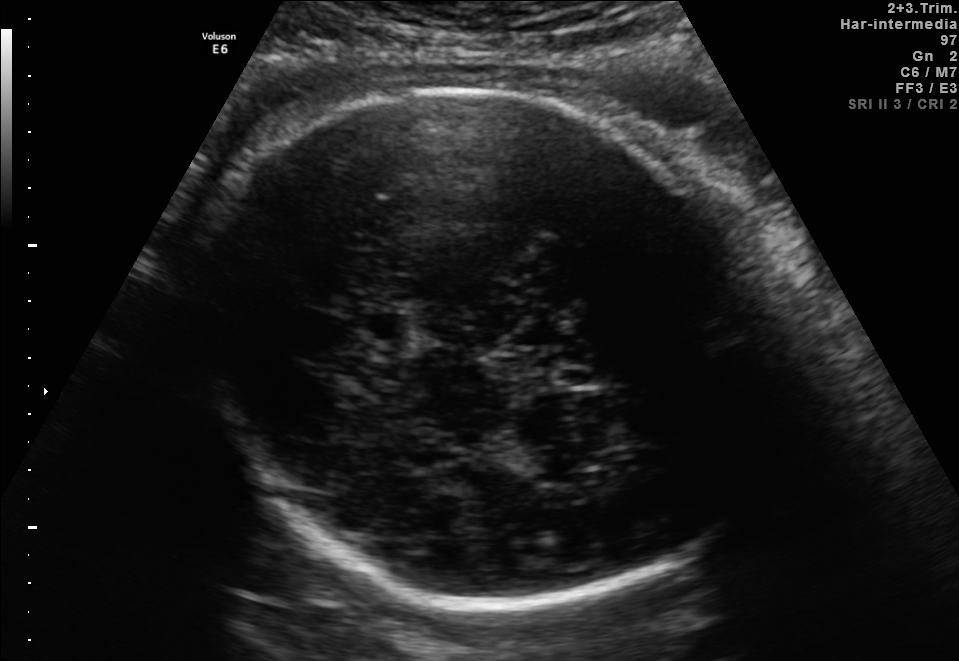
Fetal brain, trans-thalamic plane. Where is the fetal head?

Head bounding box: [195,91,766,608]